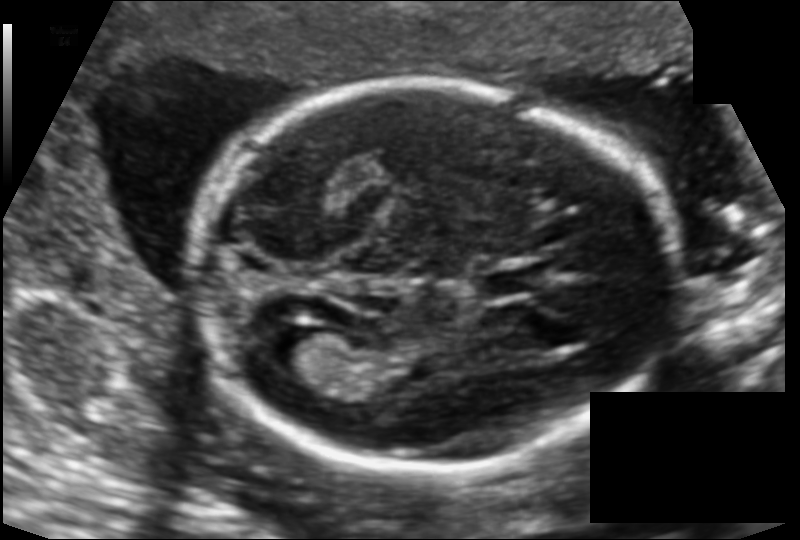
What is the fetal head circumference? Image width is 98.8 mm.

175.3 mm